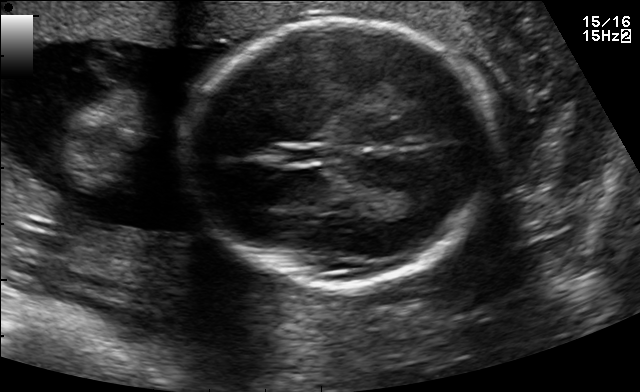
Fetal brain, trans-thalamic plane. Locate the fetal head.

Head: [188,23,495,288]